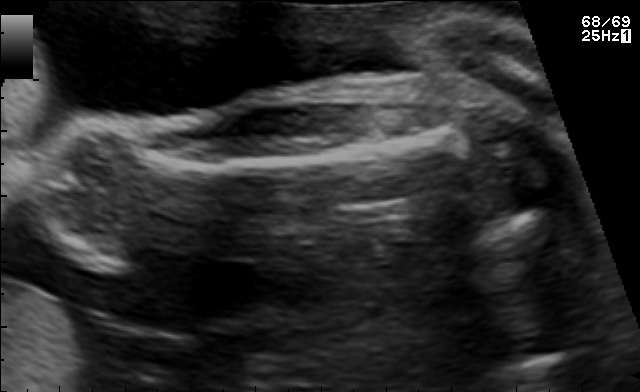
This is a 2D ultrasound frame. Does it show fetal abdomen, fetal brain, fetal femur, fetal thorax, maternal cervix, or other? If it's fetal brain and one of the three standard brain planes (trans-thalamic, trans-cerebellum, trans-ventricular), name which.

Fetal femur